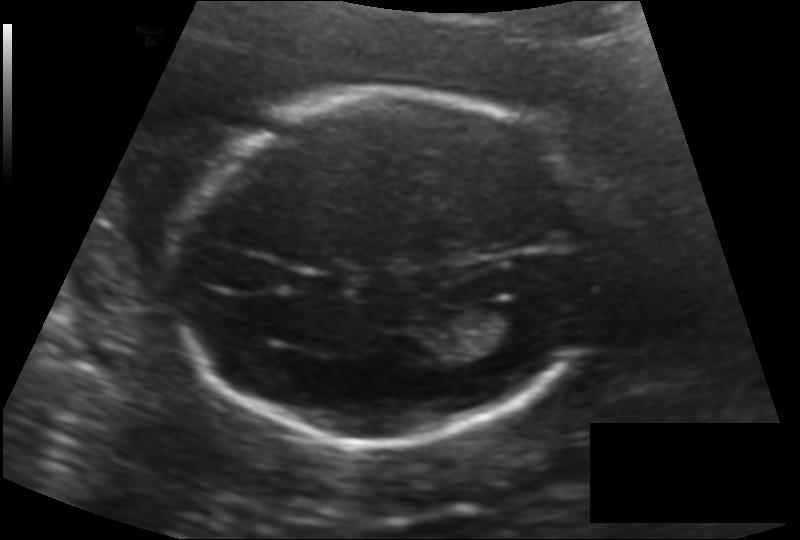
In this fetal head ultrasound, give the bounding box of the cavum septum pellucidum. Image width: 112.2 mm.

[295,273,347,295]